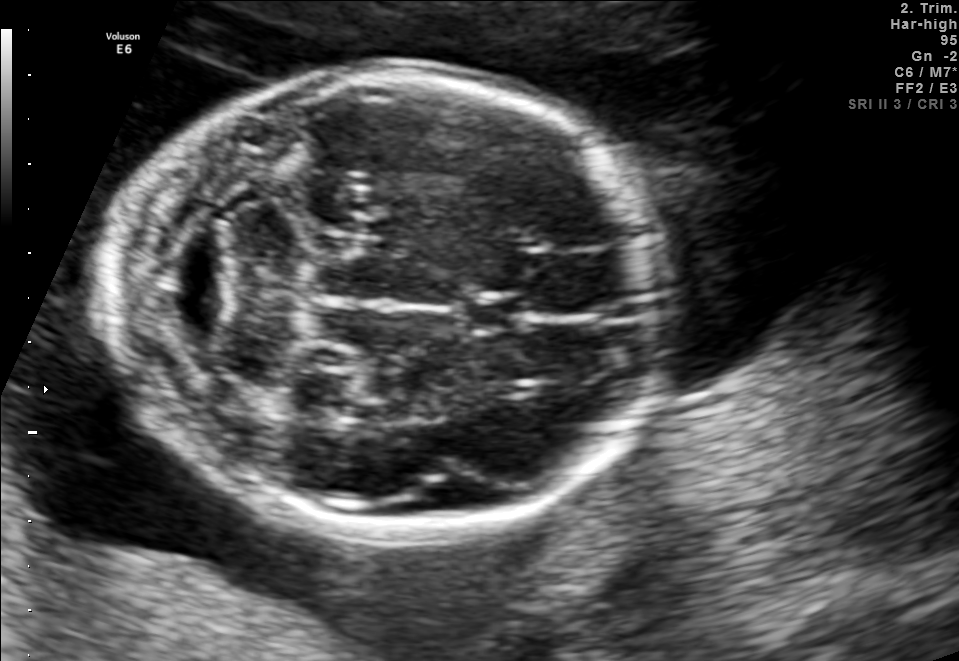
Fetal brain, trans-cerebellum plane. Where is the cavum septum pellucidum?

CSP bounding box: [465,295,528,330]